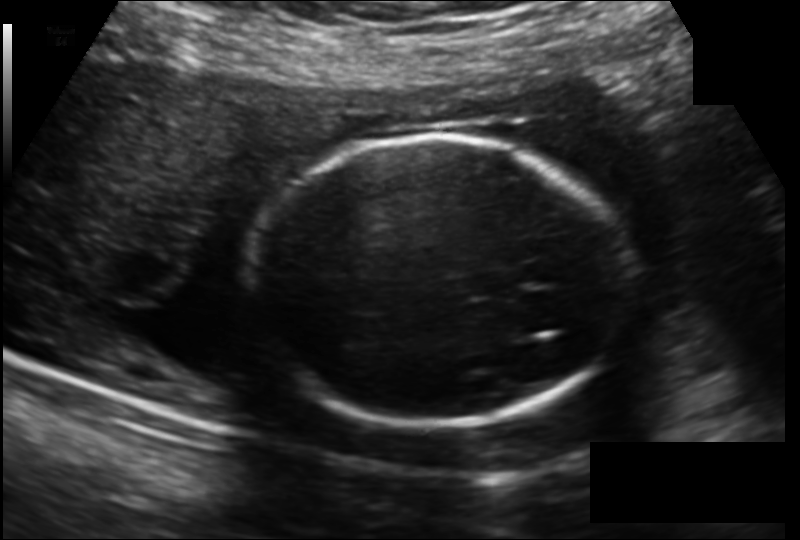
In this fetal head ultrasound, give bounding boxes for the head outline, cavum septum pellucidum (CSP), and lateral ventricle (LV), where visible. Image width: 132.5 mm.

Head: [251,140,624,426]